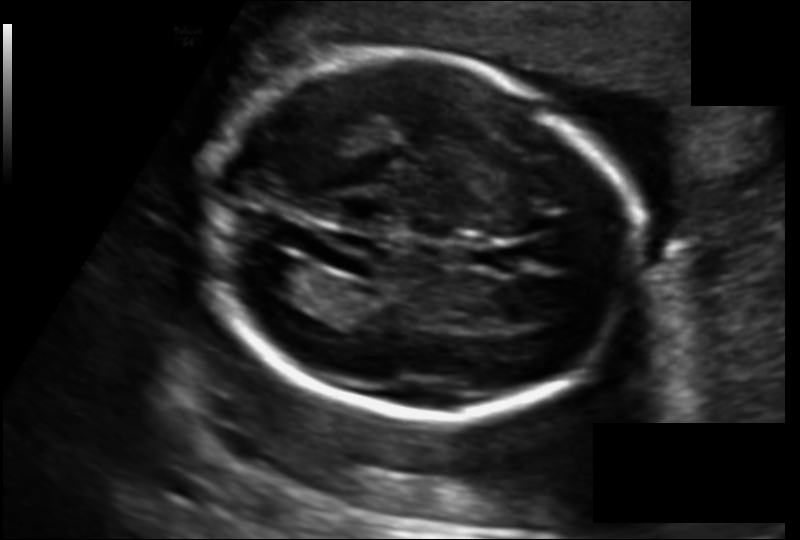
Fetal head ultrasound. Image width: 107.9 mm. Give [x1,y1,x2,y2] bounding boxes for each visible structure among: fetal head, CSP, LV.

Head: [203,51,632,418]
CSP: [465,242,520,272]
Lateral ventricle: [247,244,319,305]